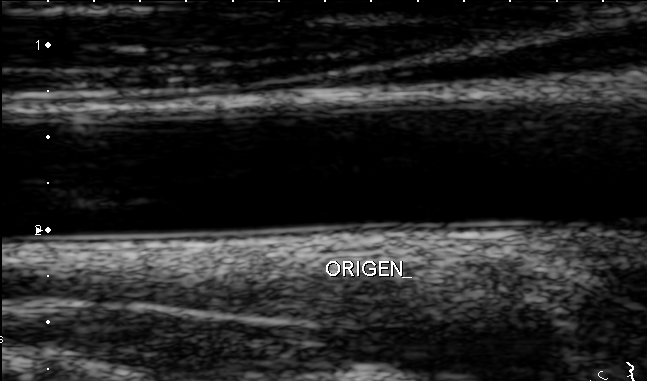
Classify this ultrasound image as one of these — fetal abdomen, fetal brain, fetal femur, fetal thorax, maternal cervix, or other. If it's fetal brain and one of the three standard brain planes (trans-thalamic, trans-cerebellum, trans-ventricular), name which.

Other